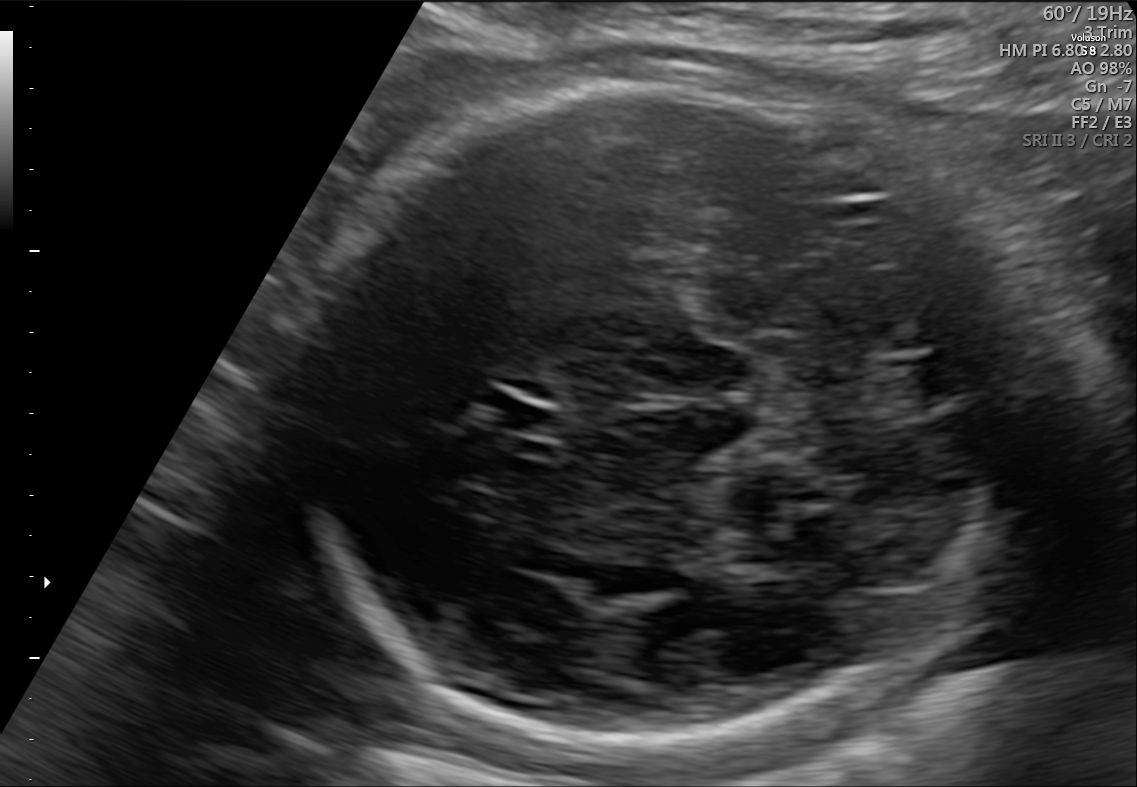
Fetal brain, trans-cerebellum plane. Give [x1,y1,x2,y2] bounding boxes for each visible structure among: fetal head, CSP, LV.

Head: [302,83,982,756]
CSP: [478,385,562,445]